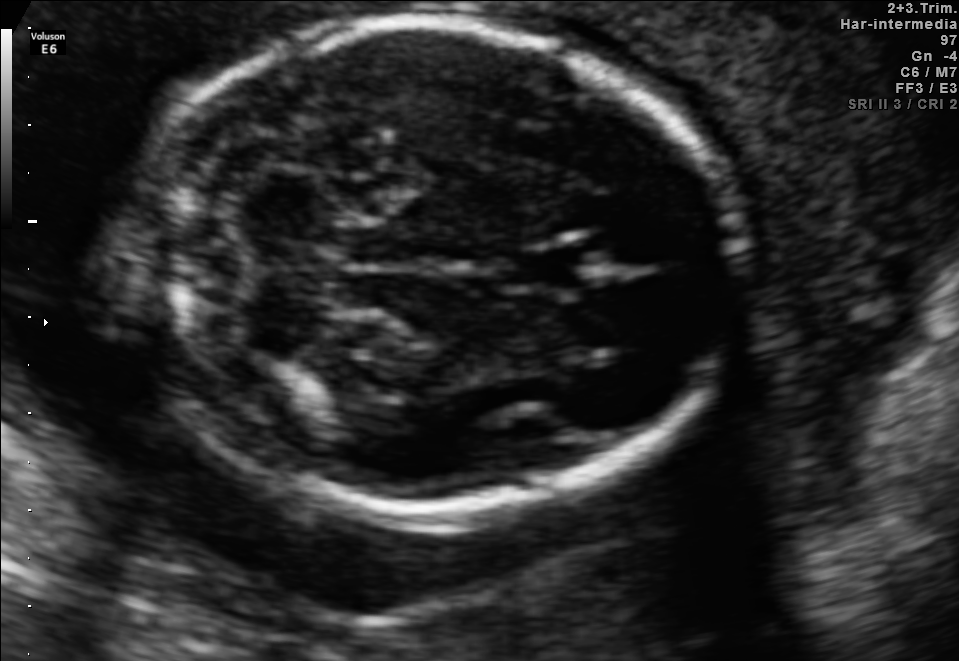
Fetal brain, trans-cerebellum plane. Give [x1,y1,x2,y2] bounding boxes for each visible structure among: fetal head, CSP, LV.

Head: [130,23,739,518]
CSP: [504,243,590,294]